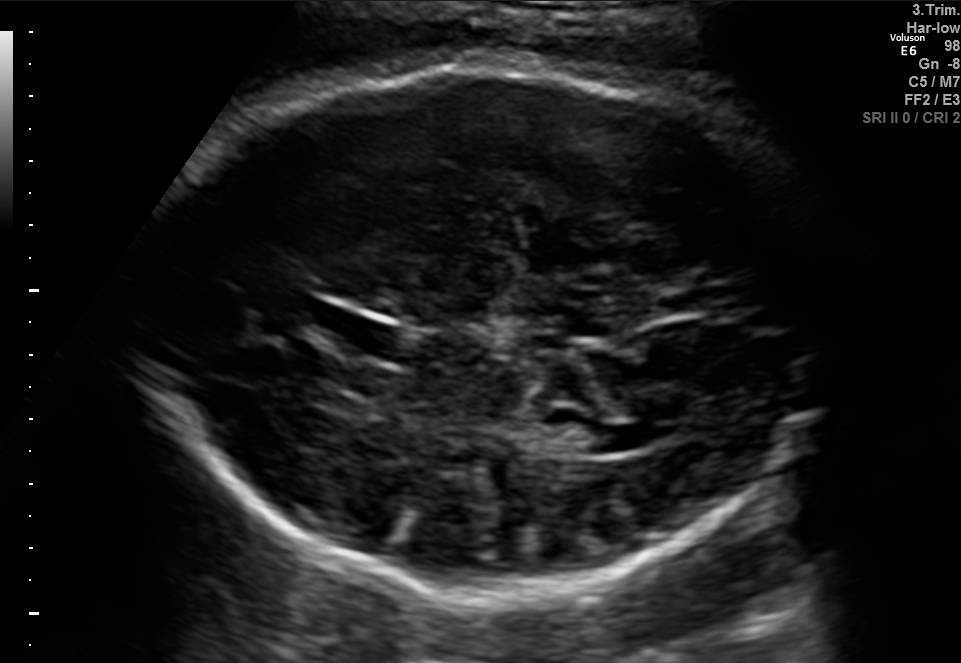
In this fetal brain, trans-thalamic plane, give the bounding box of the fetal head.

[131,70,830,589]